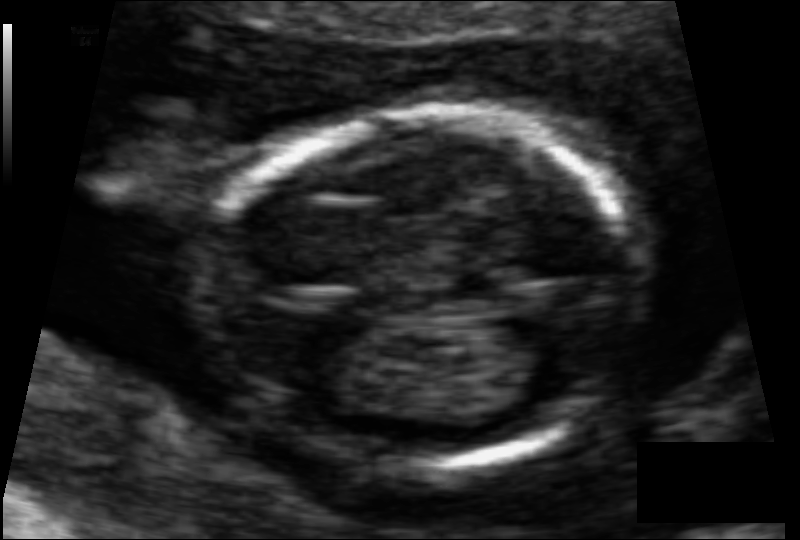
What is the fetal head circumference? Image width is 52.3 mm.

84.1 mm